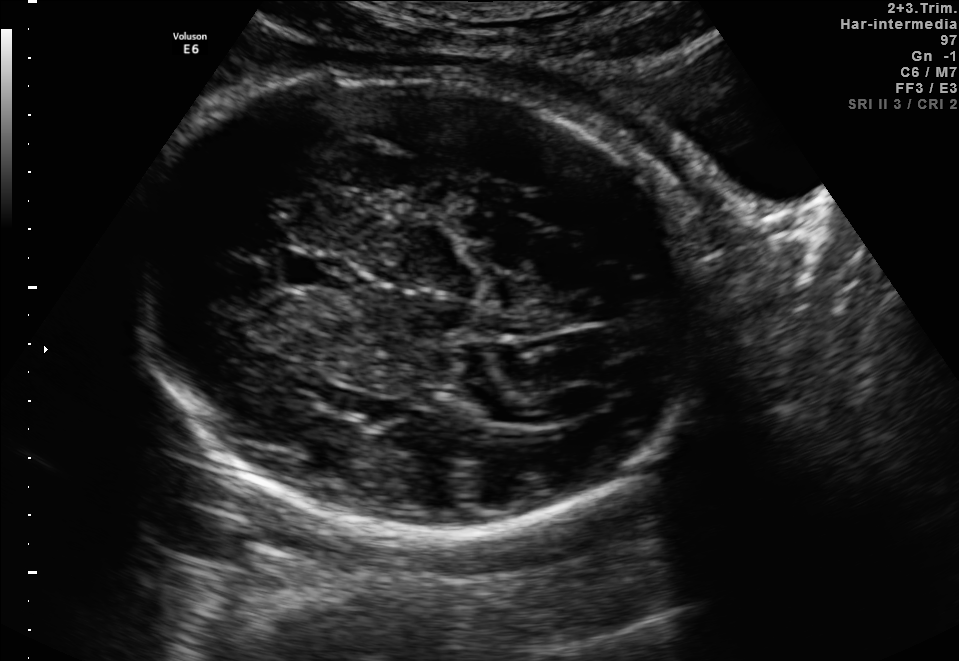
Fetal brain, trans-thalamic plane. Where is the lateral ventricle?

Lateral ventricle bounding box: [544,375,613,426]